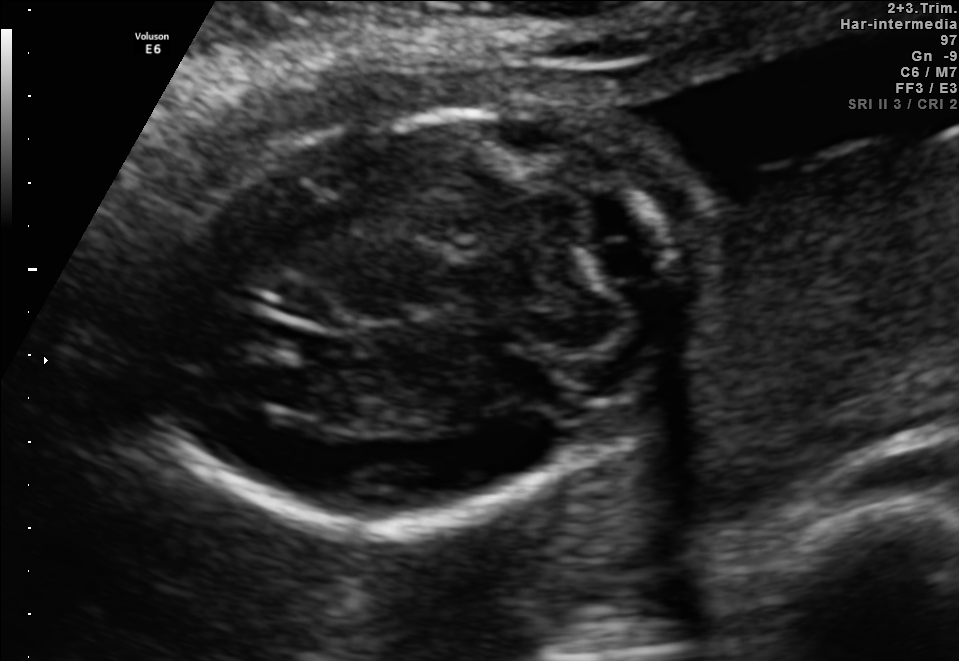
Fetal brain, trans-cerebellum plane. Locate the fetal head.

Head: [158,105,717,520]